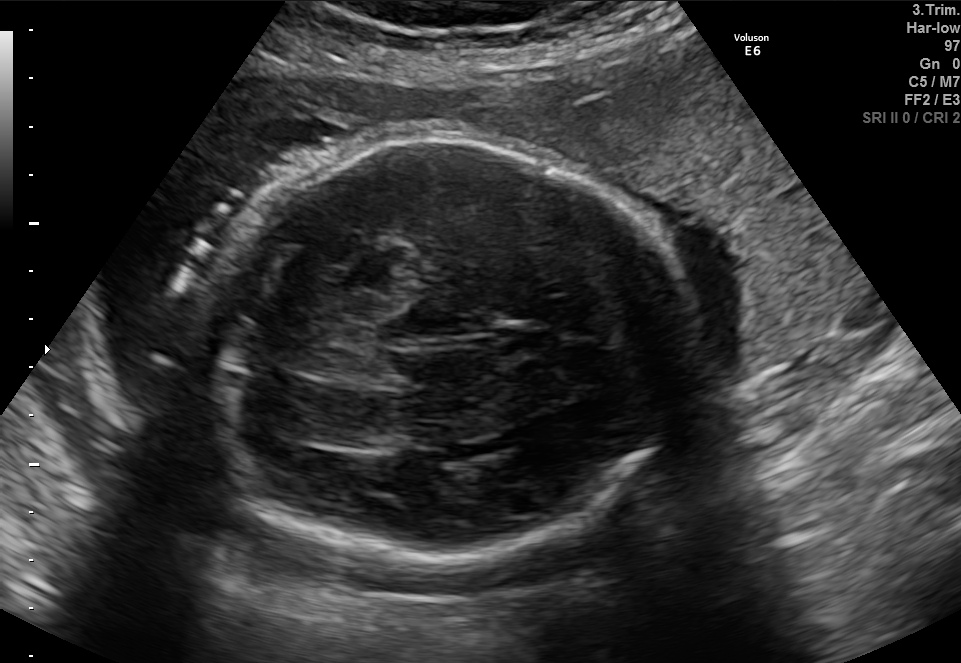
Fetal brain, trans-thalamic plane. Give [x1,y1,x2,y2] bounding boxes for each visible structure among: fetal head, CSP, LV.

Head: [212,136,690,557]